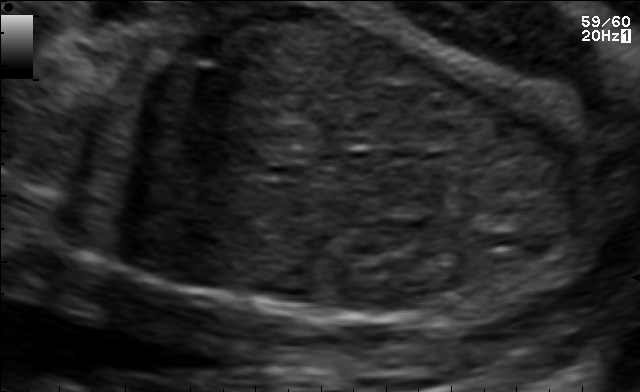
Which standard ultrasound plane is shown: fetal abdomen, fetal brain, fetal femur, fetal thorax, maternal cervix, or other? If it's fetal brain and one of the three standard brain planes (trans-thalamic, trans-cerebellum, trans-ventricular), name which.

Other